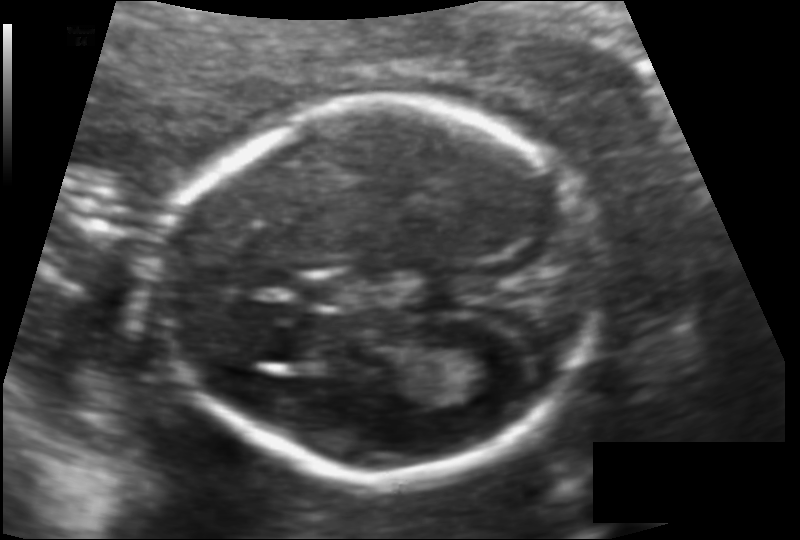
Fetal head ultrasound. Image width: 90.5 mm. Locate the lateral ventricle.

Lateral ventricle: [454,341,537,401]